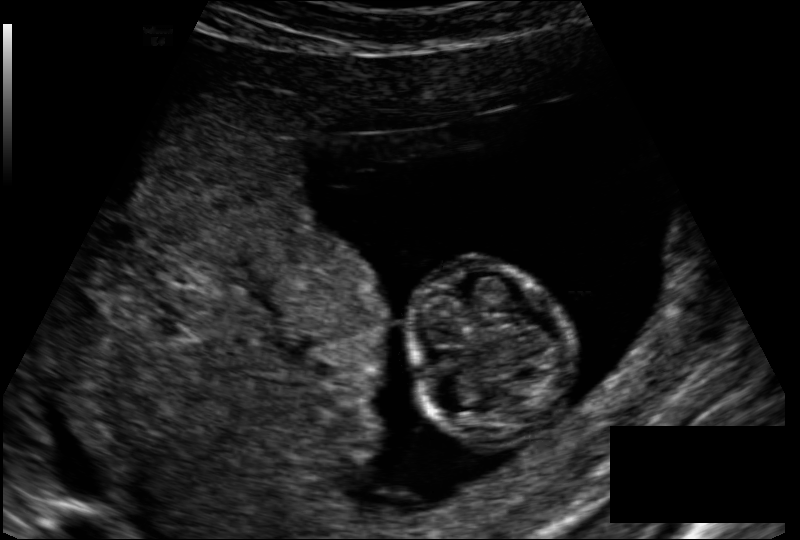
What is the fetal head circumference? Image width is 102.1 mm.

72.7 mm